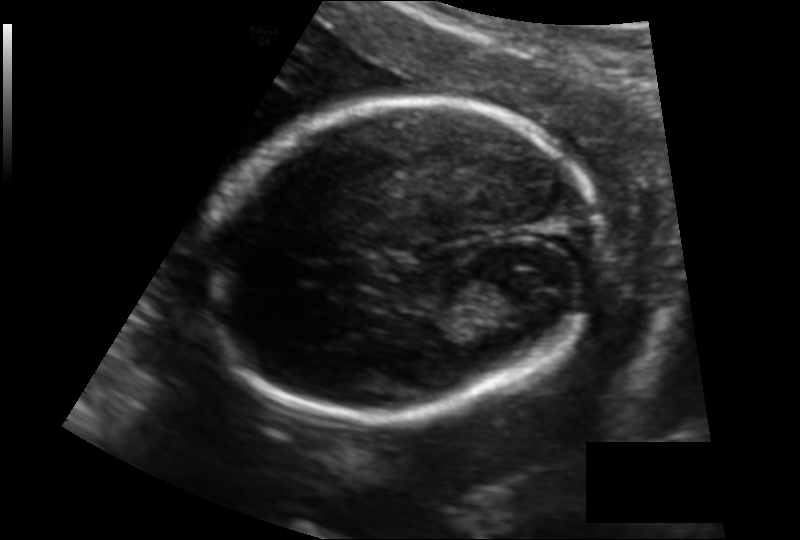
Fetal head ultrasound. Image width: 112.2 mm. Give [x1,y1,x2,y2] bounding boxes for each visible structure among: fetal head, CSP, LV.

Head: [199,102,600,420]